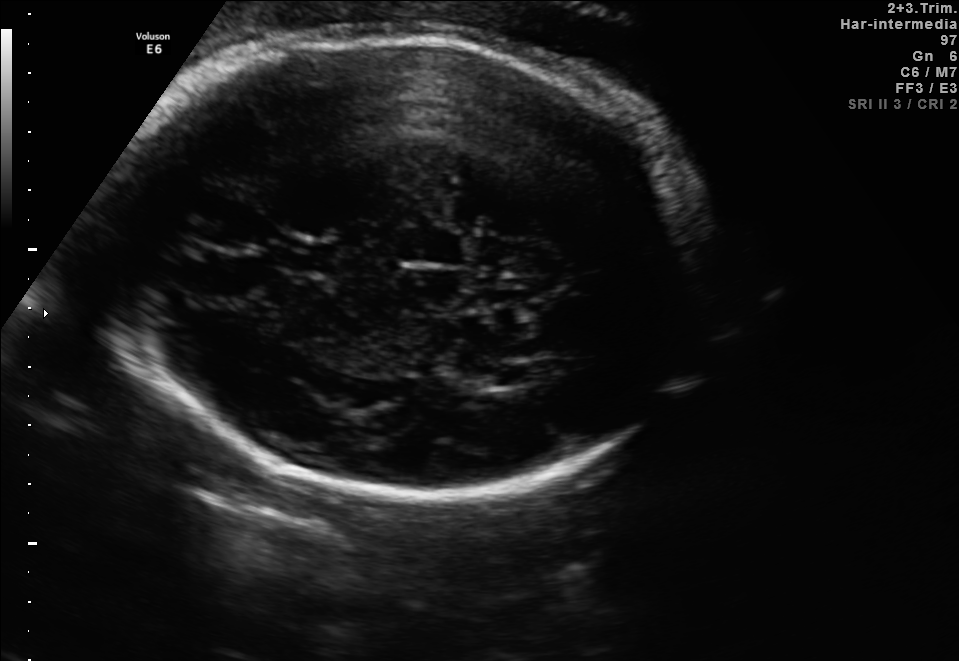
This is a 2D ultrasound frame. Does it show fetal abdomen, fetal brain, fetal femur, fetal thorax, maternal cervix, or other? If it's fetal brain and one of the three standard brain planes (trans-thalamic, trans-cerebellum, trans-ventricular), name which.

Fetal brain (trans-ventricular plane)